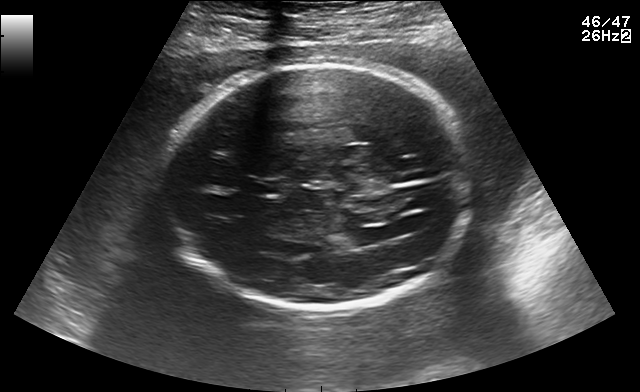
In this fetal brain, trans-ventricular plane, give the bounding box of the lateral ventricle.

[341,227,380,250]